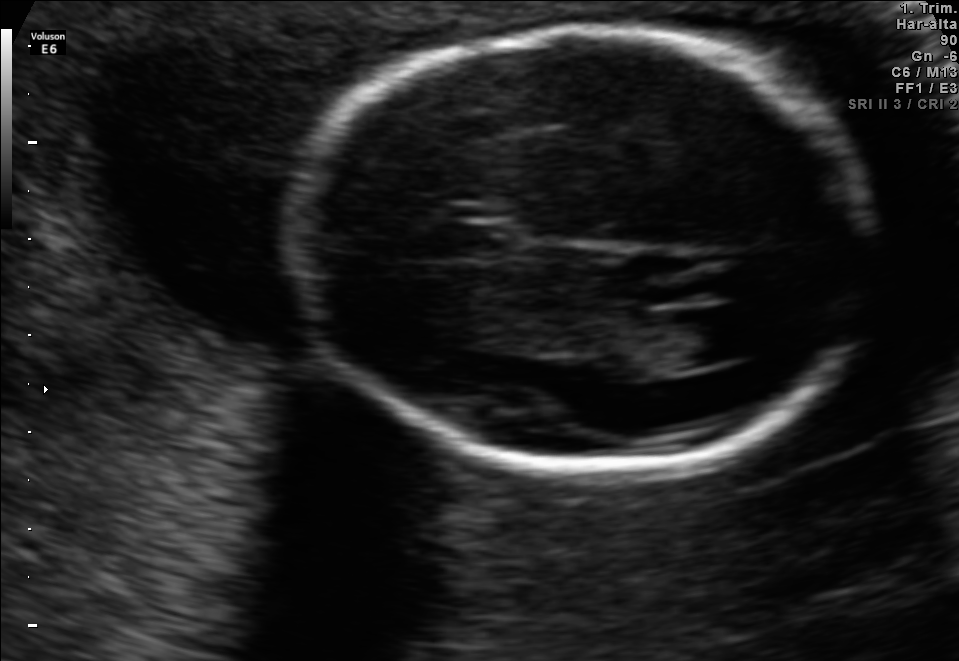
Fetal brain, trans-ventricular plane. Where is the cavum septum pellucidum?

CSP bounding box: [422,224,518,259]